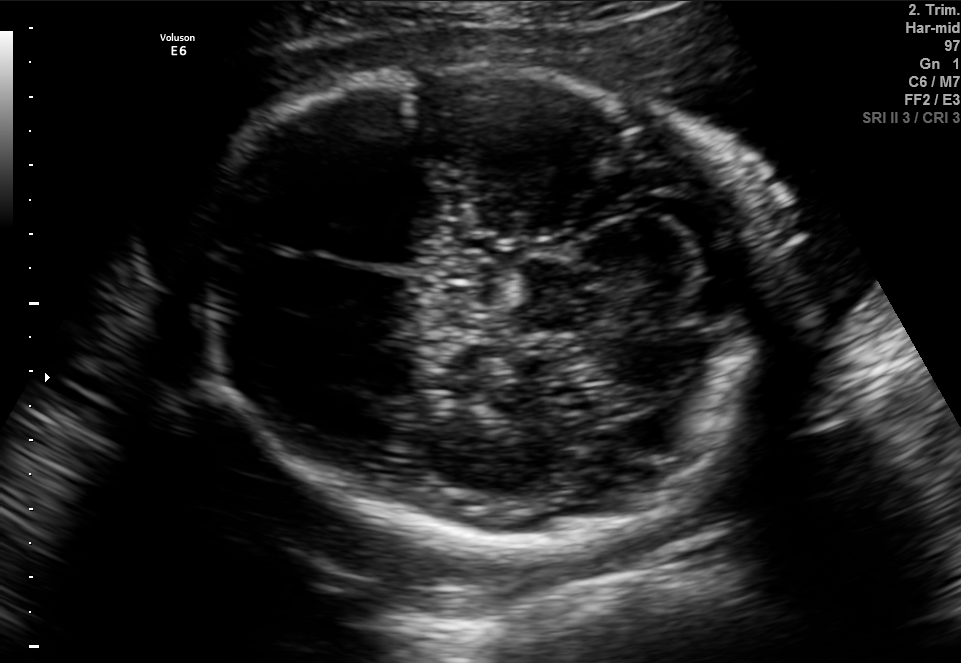
In this fetal brain, trans-cerebellum plane, give the bounding box of the fetal head.

[191,66,782,547]